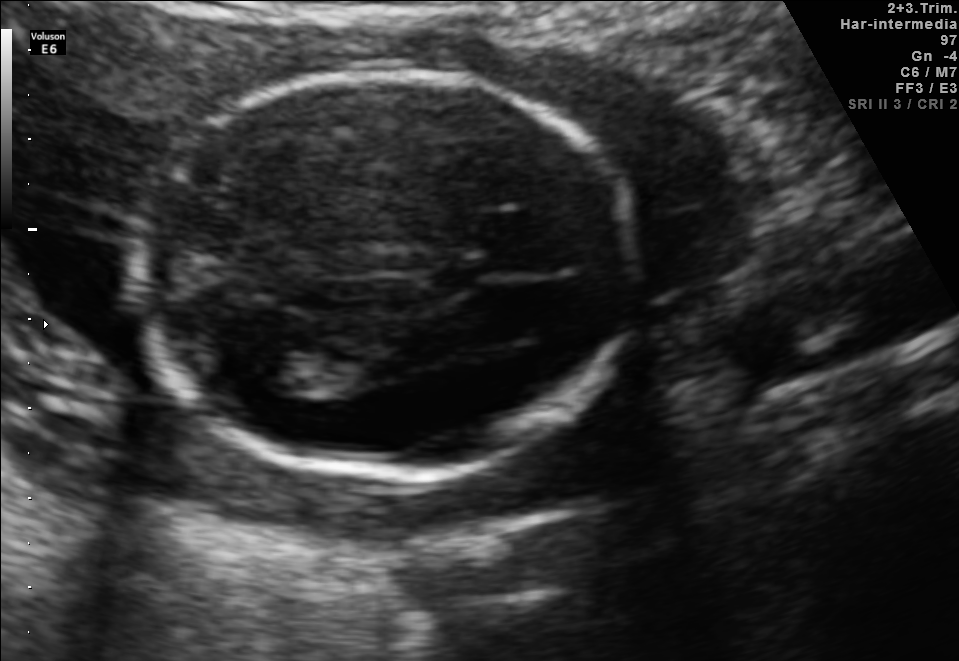
In this fetal brain, trans-ventricular plane, give the bounding box of the fetal head.

[124,65,647,484]